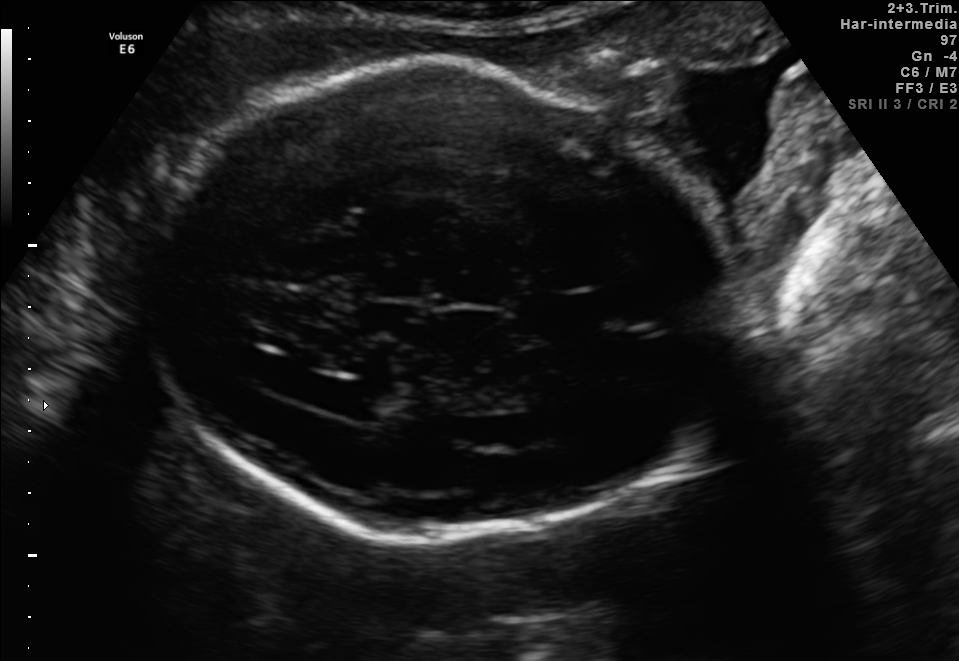
Fetal brain, trans-ventricular plane. Where is the lateral ventricle?

Lateral ventricle bounding box: [302,370,400,426]